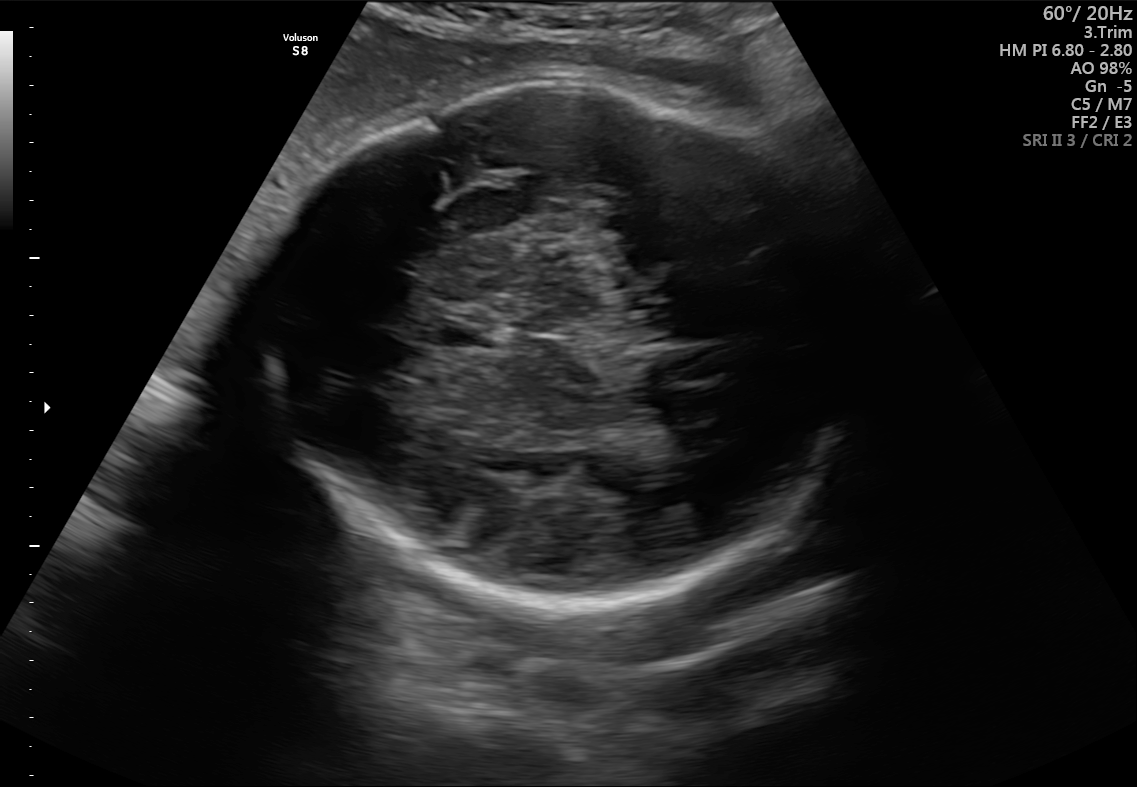
Which standard ultrasound plane is shown: fetal abdomen, fetal brain, fetal femur, fetal thorax, maternal cervix, or other? If it's fetal brain and one of the three standard brain planes (trans-thalamic, trans-cerebellum, trans-ventricular), name which.

Fetal brain (trans-thalamic plane)